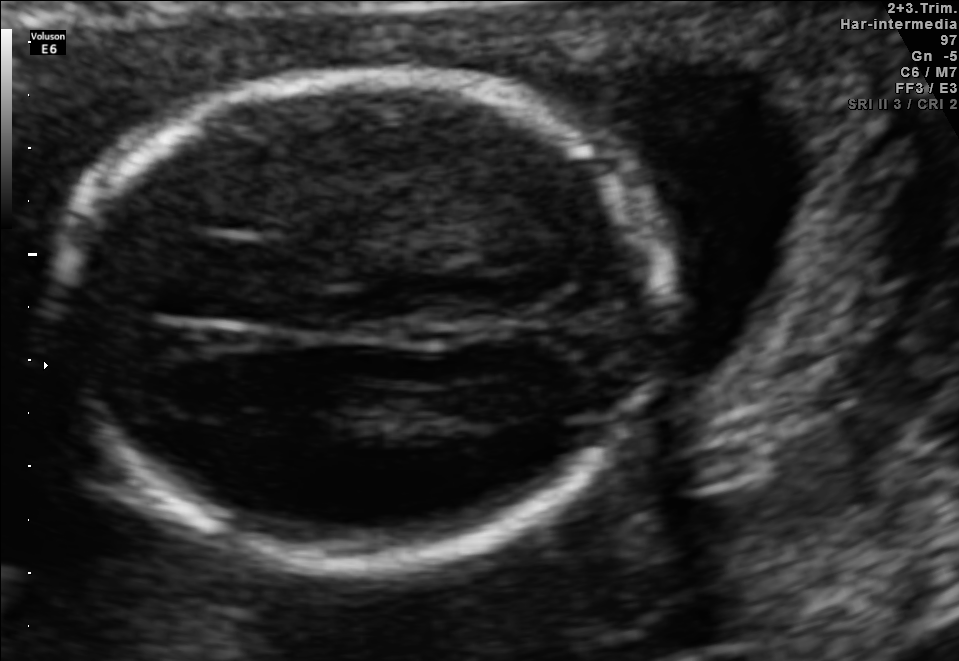
Fetal brain, trans-thalamic plane. Give [x1,y1,x2,y2] bounding boxes for each visible structure among: fetal head, CSP, LV.

Head: [57,77,662,556]